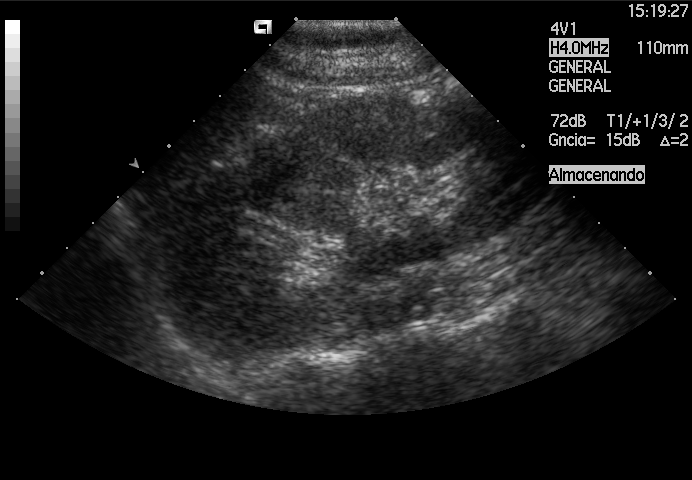
Classify this ultrasound image as one of these — fetal abdomen, fetal brain, fetal femur, fetal thorax, maternal cervix, or other. If it's fetal brain and one of the three standard brain planes (trans-thalamic, trans-cerebellum, trans-ventricular), name which.

Other